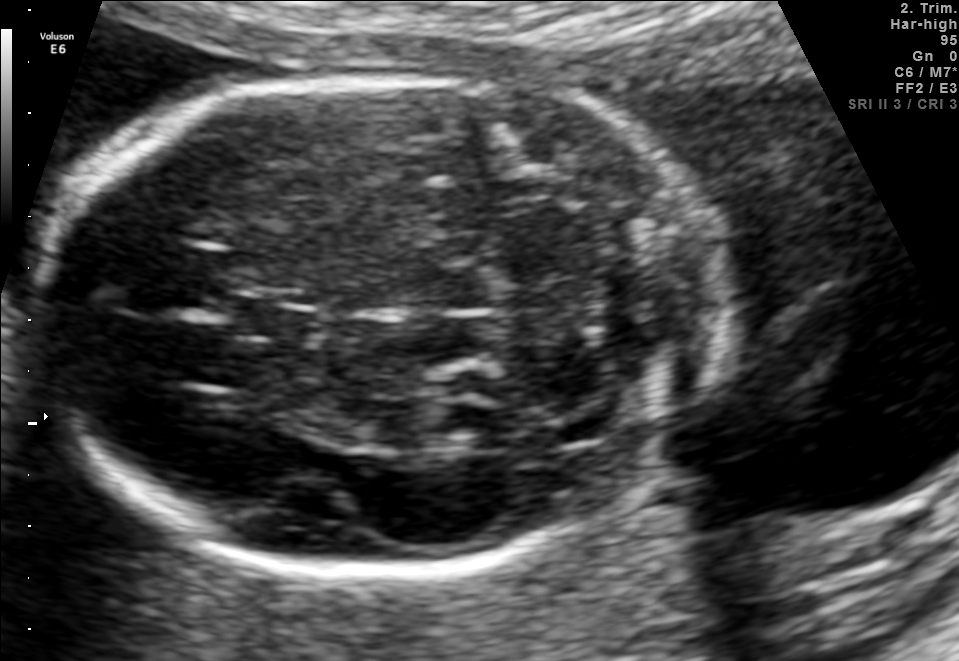
Fetal brain, trans-cerebellum plane. Locate the cavum septum pellucidum.

CSP: [232,295,321,345]